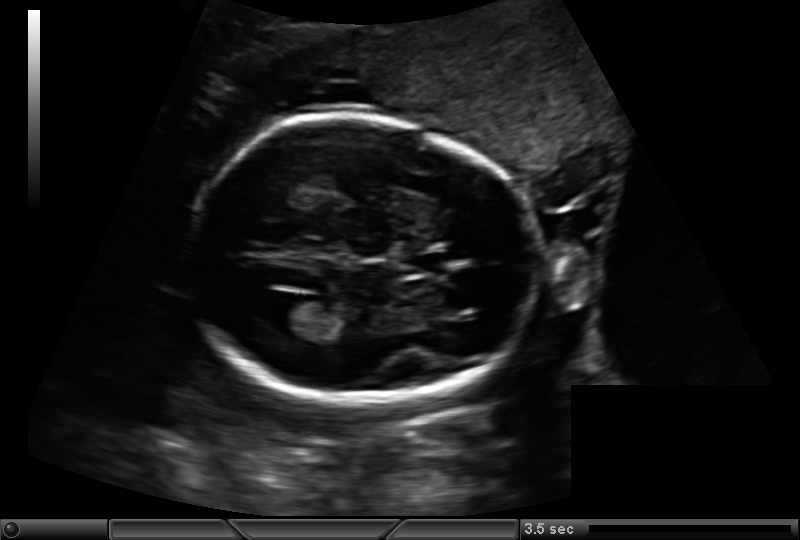
In this fetal head ultrasound, give the bounding box of the cavum septum pellucidum. Image width: 126.8 mm.

[409,250,450,274]